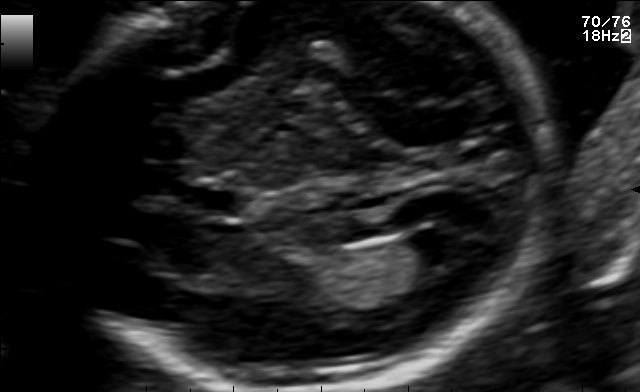
Fetal brain, trans-ventricular plane. Locate the lateral ventricle.

Lateral ventricle: [410,217,481,269]